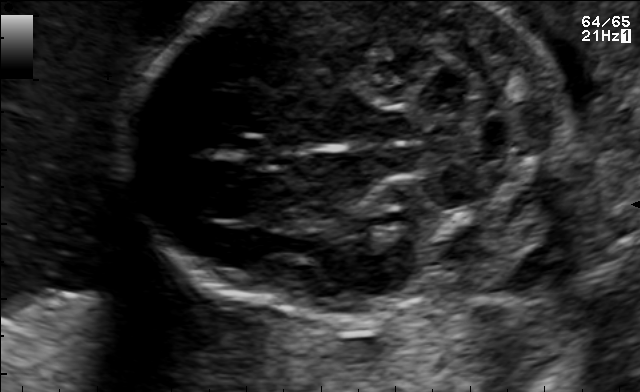
Fetal brain, trans-cerebellum plane. Locate the fetal head and, if visible, the cavum septum pellucidum (CSP) and lateral ventricle (LV). Give bounding boxes as [x1,y1,x2,y2].

Head: [126,1,561,315]